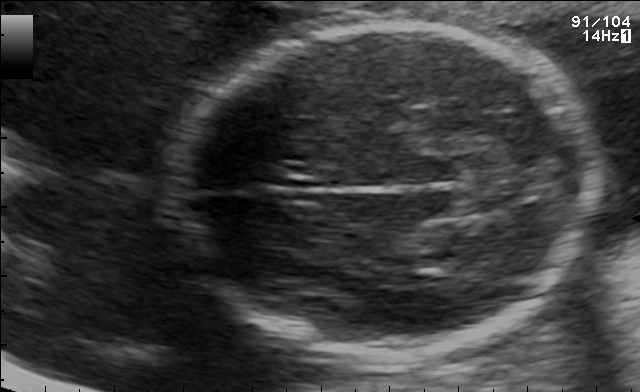
Fetal brain, trans-thalamic plane. Locate the fetal head.

Head: [169,22,599,356]